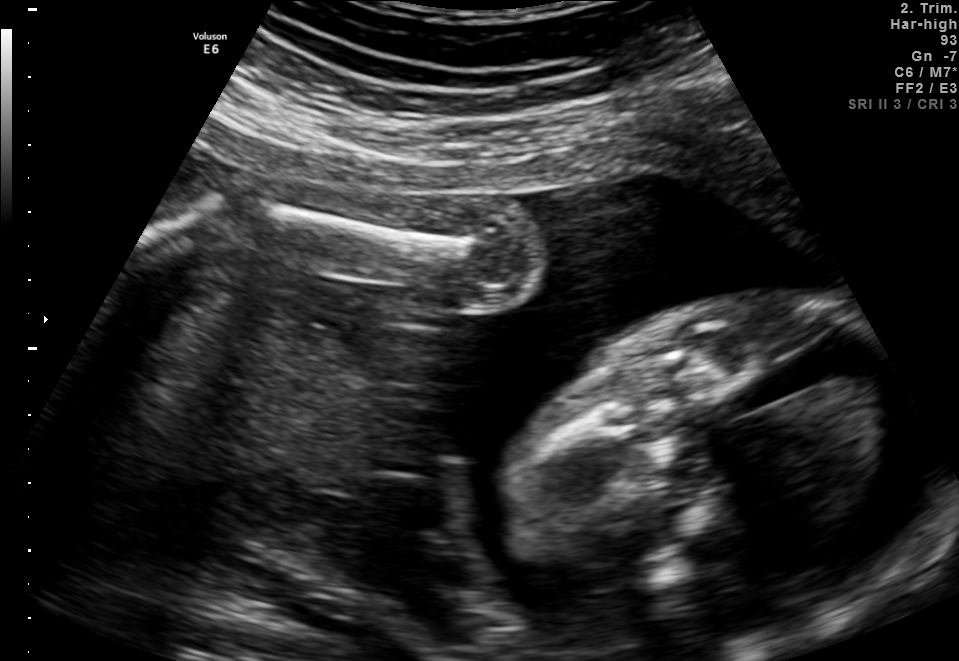
Classify this ultrasound image as one of these — fetal abdomen, fetal brain, fetal femur, fetal thorax, maternal cervix, or other. If it's fetal brain and one of the three standard brain planes (trans-thalamic, trans-cerebellum, trans-ventricular), name which.

Other